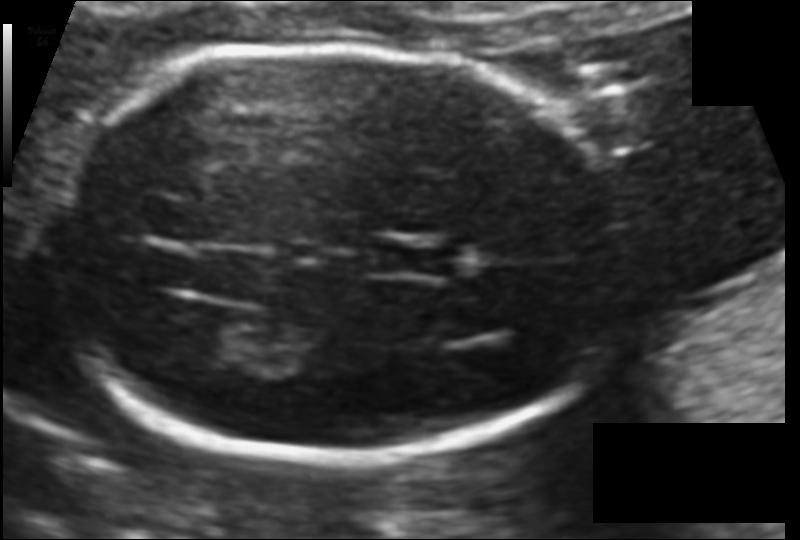
Fetal head ultrasound. Image width: 78.8 mm. Locate the fetal head.

Head: [52,43,625,459]